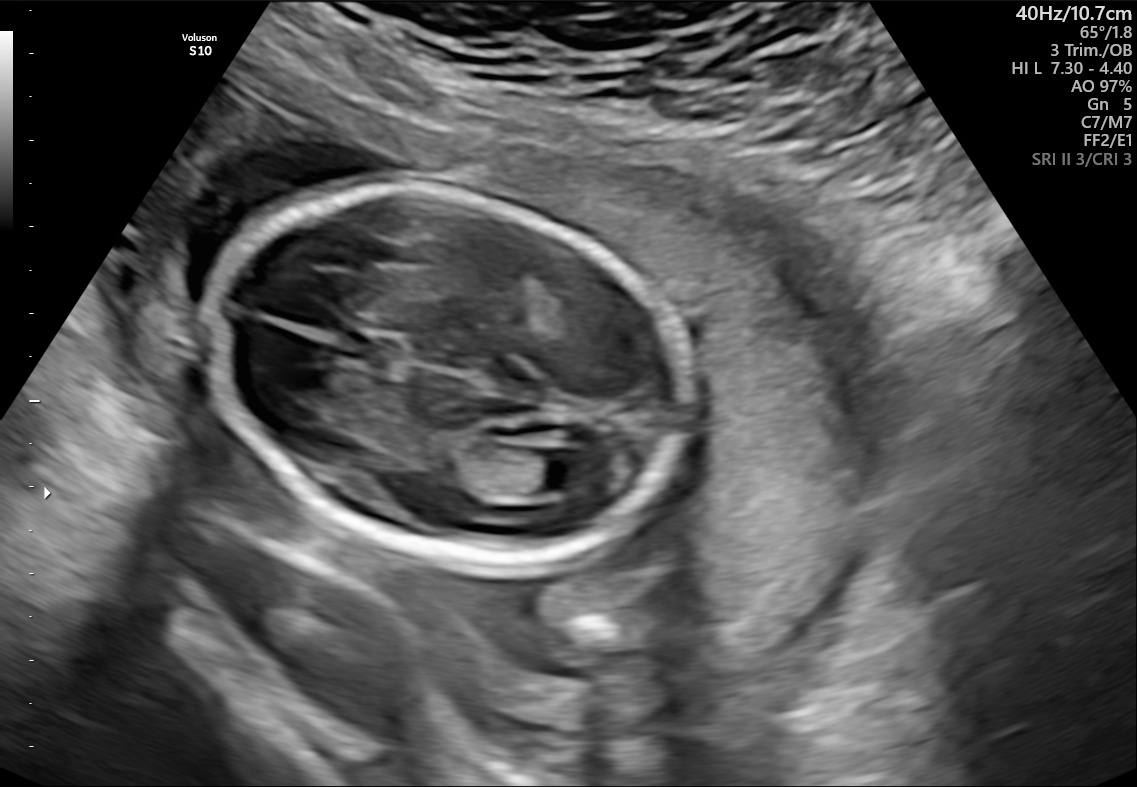
In this fetal brain, trans-ventricular plane, give the bounding box of the cavum septum pellucidum.

[340,329,391,370]